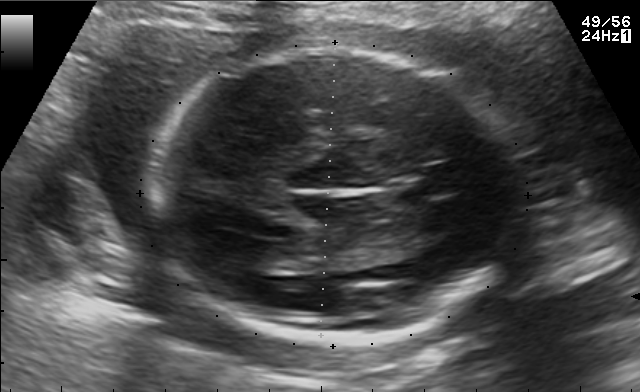
Which standard ultrasound plane is shown: fetal abdomen, fetal brain, fetal femur, fetal thorax, maternal cervix, or other? If it's fetal brain and one of the three standard brain planes (trans-thalamic, trans-cerebellum, trans-ventricular), name which.

Other